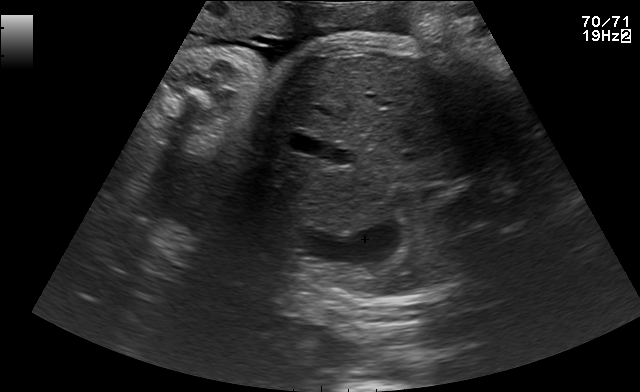
Which standard ultrasound plane is shown: fetal abdomen, fetal brain, fetal femur, fetal thorax, maternal cervix, or other? If it's fetal brain and one of the three standard brain planes (trans-thalamic, trans-cerebellum, trans-ventricular), name which.

Fetal abdomen